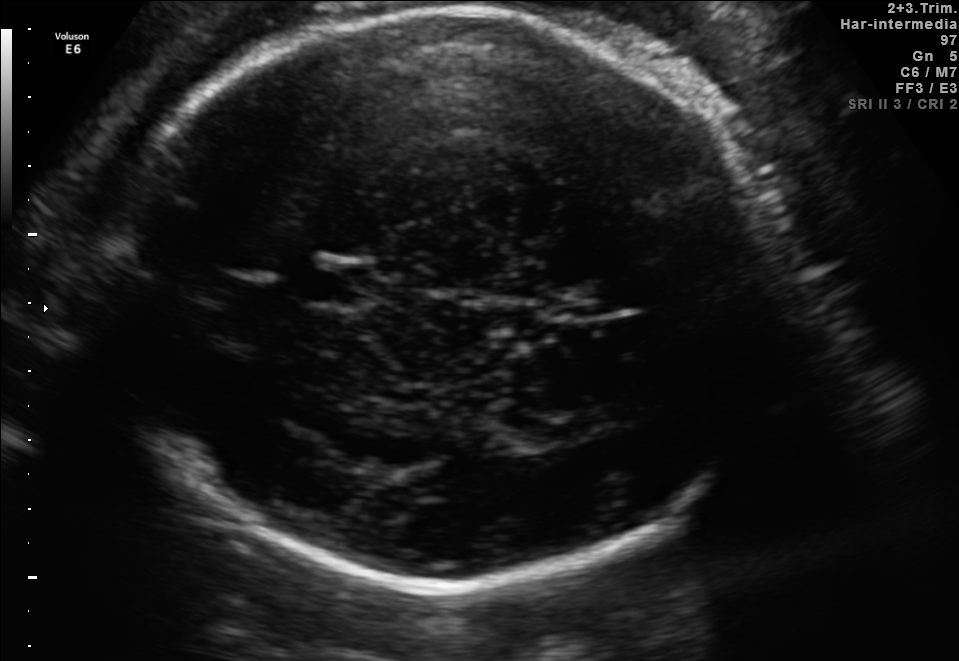
Fetal brain, trans-thalamic plane. Locate the cavum septum pellucidum.

CSP: [299,264,360,304]